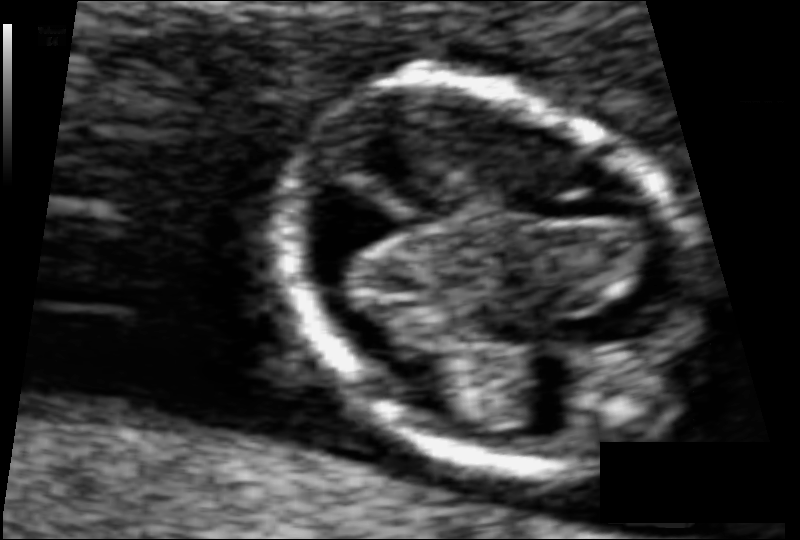
In this fetal head ultrasound, give bounding boxes for the head outline, cavum septum pellucidum (CSP), and lateral ventricle (LV), where visible. Image width: 46.0 mm.

Head: [276,82,697,457]